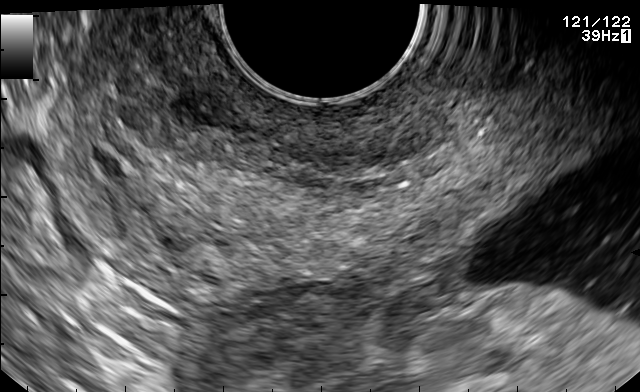
Which standard ultrasound plane is shown: fetal abdomen, fetal brain, fetal femur, fetal thorax, maternal cervix, or other? If it's fetal brain and one of the three standard brain planes (trans-thalamic, trans-cerebellum, trans-ventricular), name which.

Maternal cervix